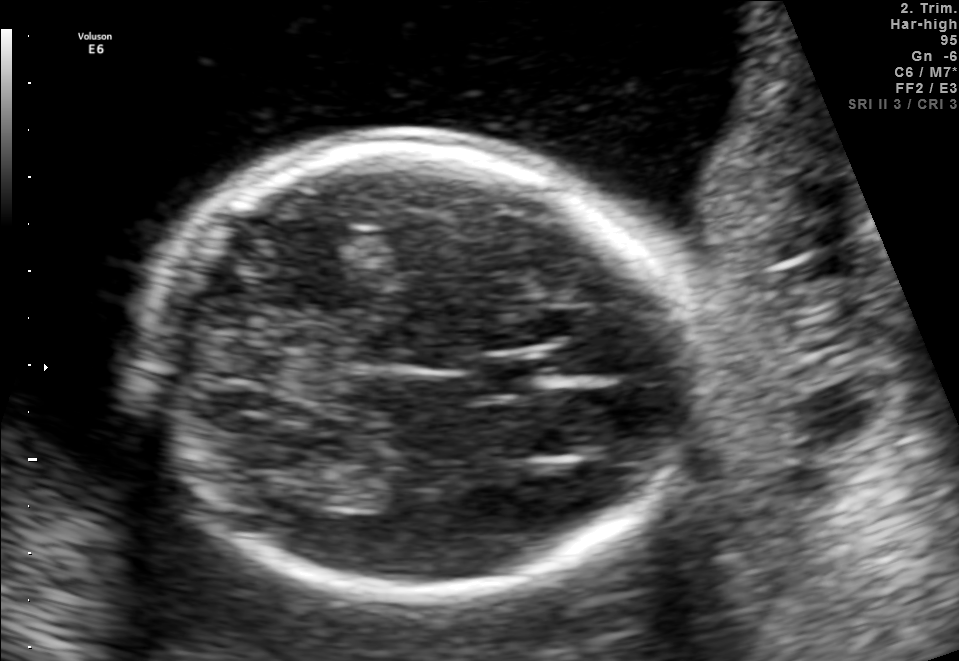
In this fetal brain, trans-thalamic plane, give bounding boxes for the head outline, cavum septum pellucidum (CSP), and lateral ventricle (LV), where visible.

Head: [143,143,692,592]
CSP: [471,355,545,396]